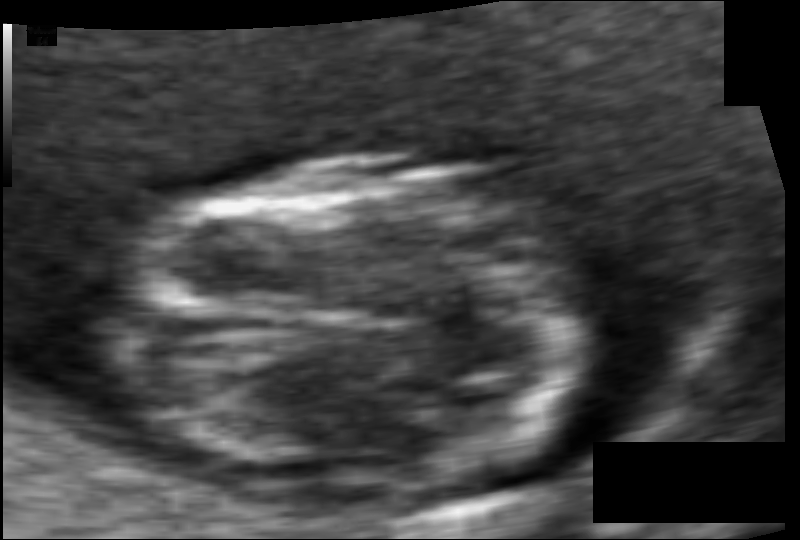
Estimate the fetal head circumference from this 2D ultrasound.

Head circumference: 65.8 mm (image width 39.5 mm).